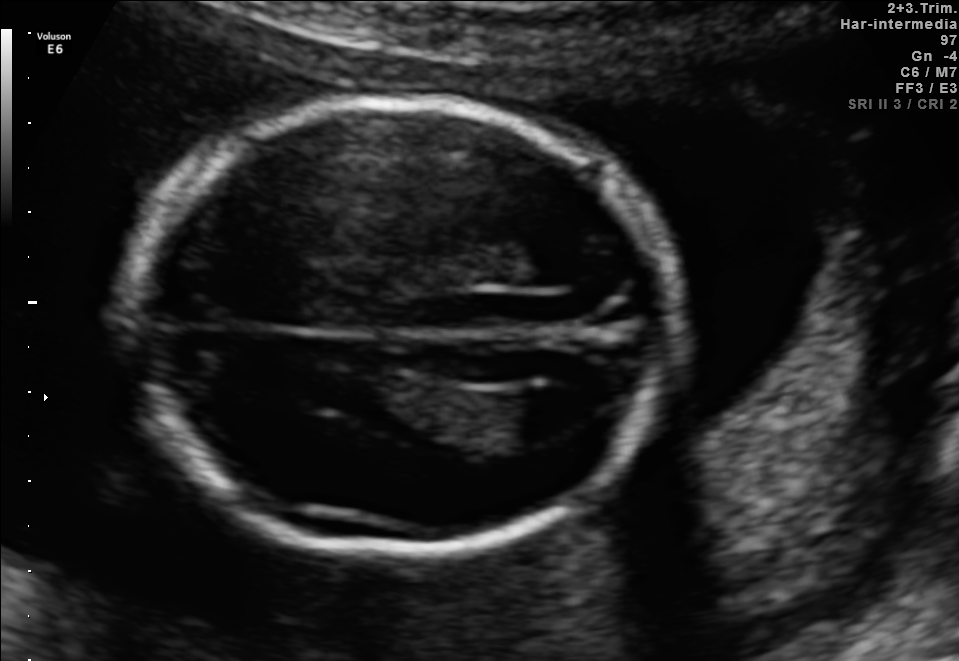
In this fetal brain, trans-ventricular plane, give the bounding box of the lateral ventricle.

[503,376,600,449]